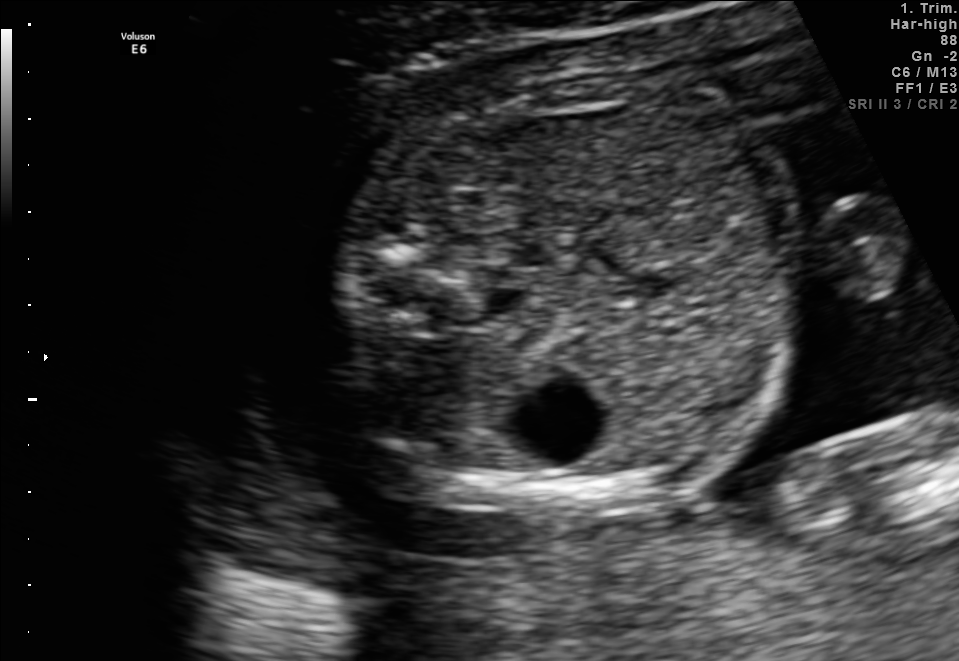
Identify the standard plane in this ultrasound image: fetal abdomen, fetal brain, fetal femur, fetal thorax, maternal cervix, or other. If it's fetal brain and one of the three standard brain planes (trans-thalamic, trans-cerebellum, trans-ventricular), name which.

Fetal abdomen